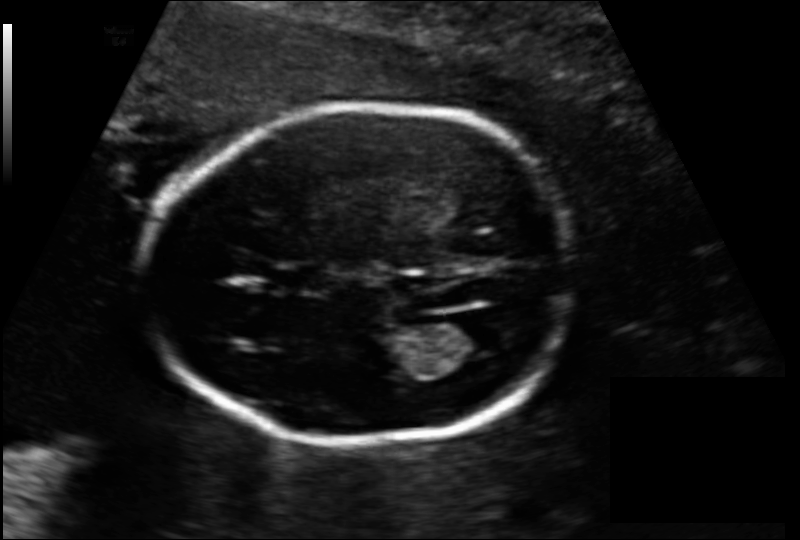
Estimate the fetal head circumference from this 2D ultrasound. Image width: 109.4 mm.

Head circumference: 171.1 mm.